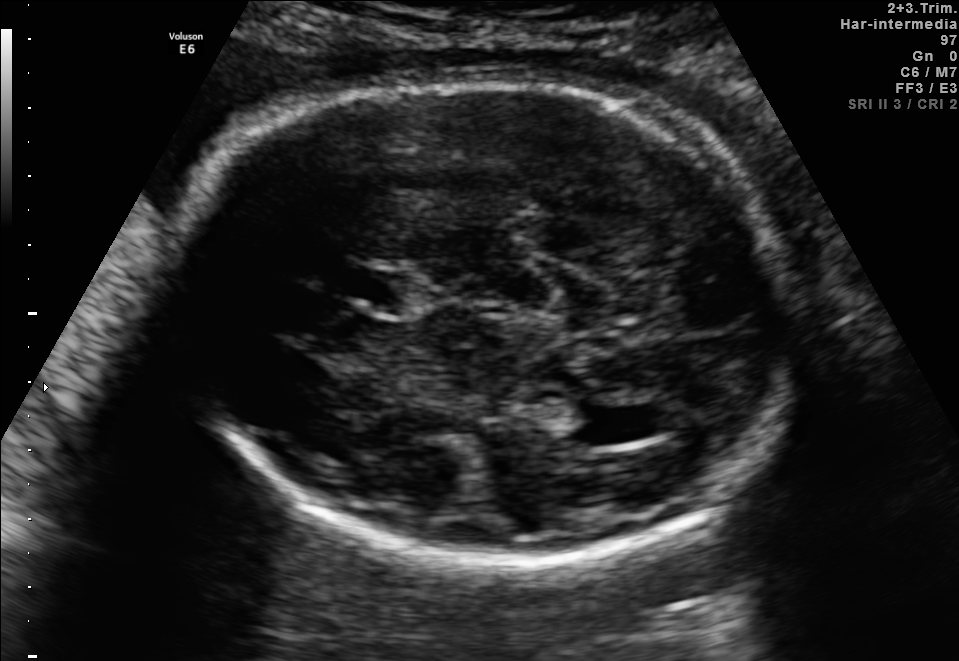
Fetal brain, trans-ventricular plane. Locate the cavum septum pellucidum.

CSP: [350,267,405,307]